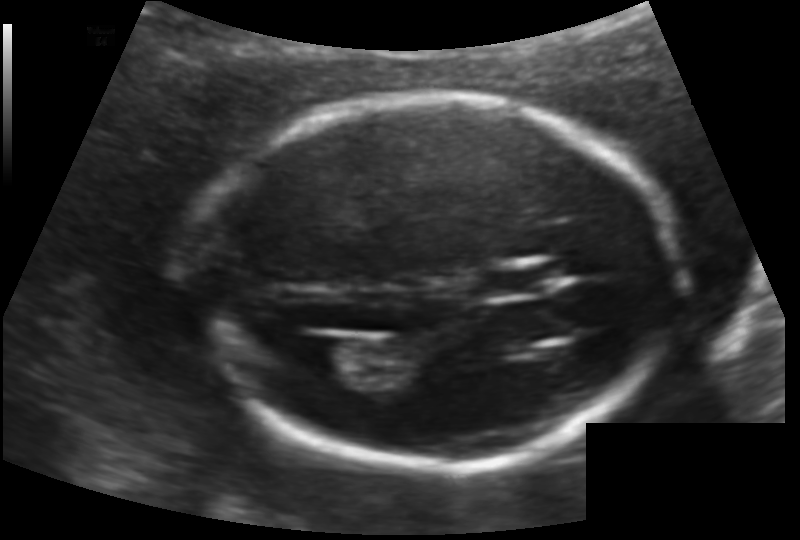
In this fetal head ultrasound, give the bounding box of the cavum septum pellucidum. Image width: 99.5 mm.

[475,261,546,303]